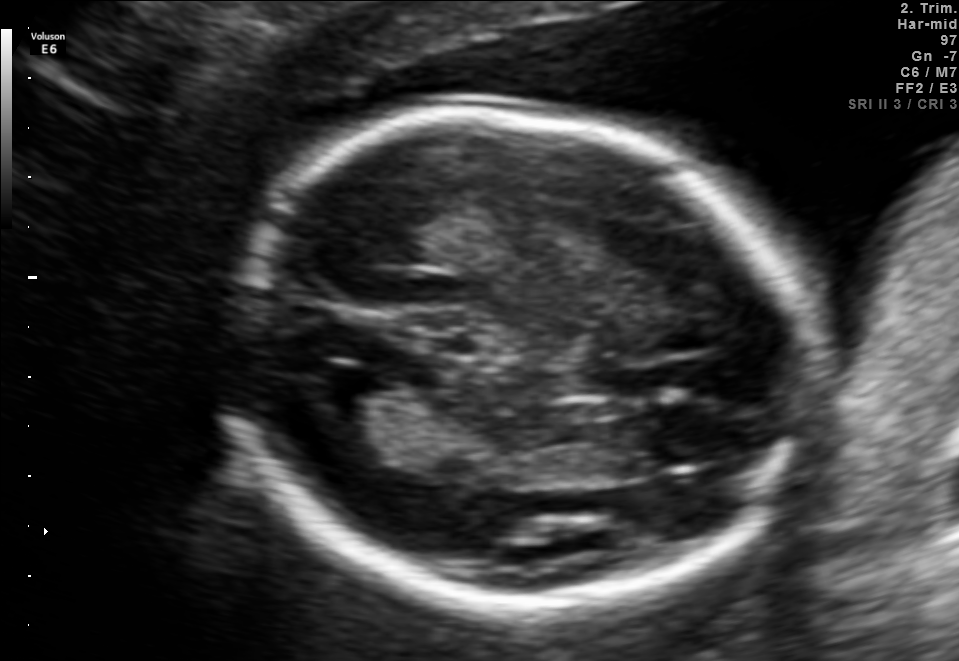
Fetal brain, trans-thalamic plane. Where is the lateral ventricle?

Lateral ventricle bounding box: [294,346,395,434]